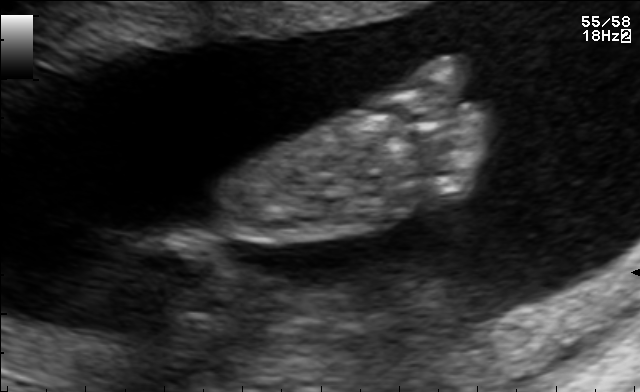
Classify this ultrasound image as one of these — fetal abdomen, fetal brain, fetal femur, fetal thorax, maternal cervix, or other. If it's fetal brain and one of the three standard brain planes (trans-thalamic, trans-cerebellum, trans-ventricular), name which.

Other